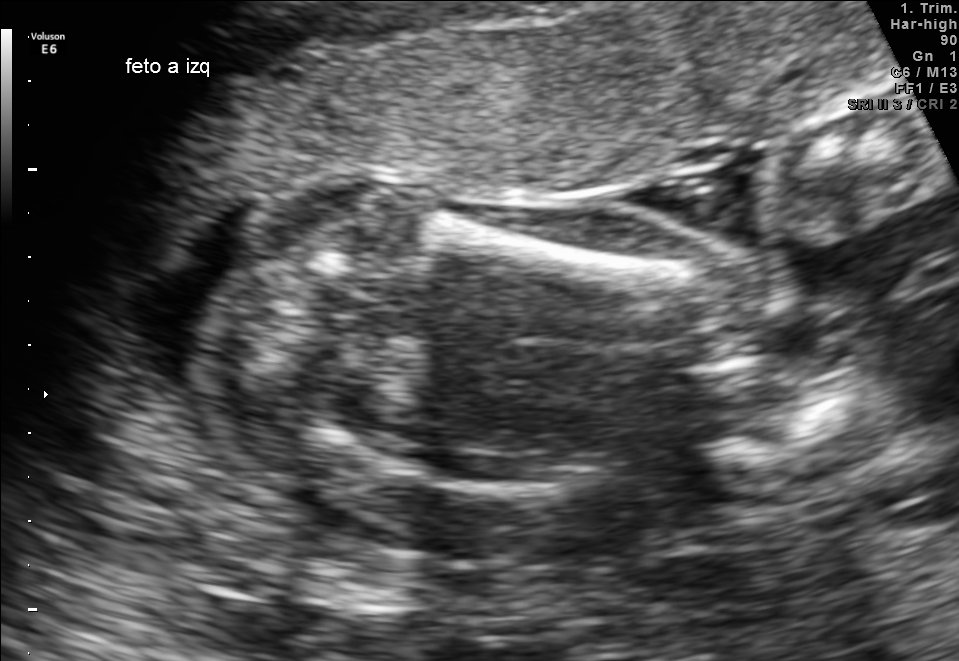
Classify this ultrasound image as one of these — fetal abdomen, fetal brain, fetal femur, fetal thorax, maternal cervix, or other. If it's fetal brain and one of the three standard brain planes (trans-thalamic, trans-cerebellum, trans-ventricular), name which.

Fetal femur